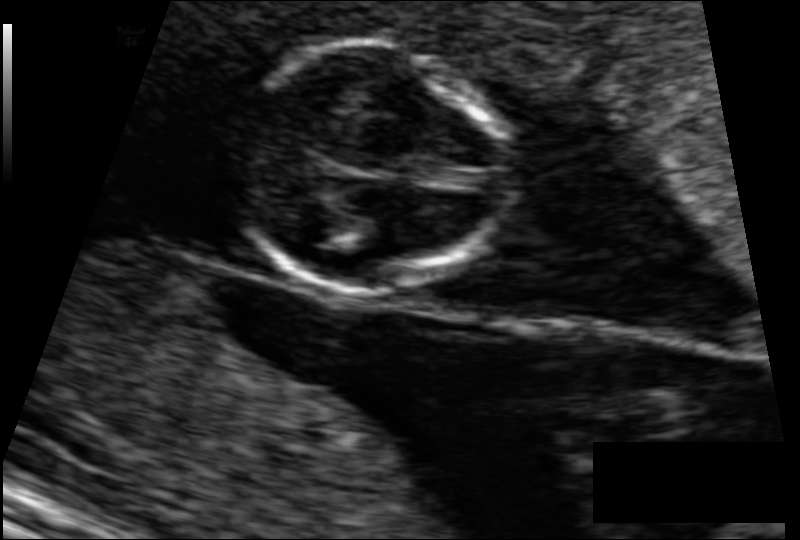
Fetal head ultrasound. Image width: 66.3 mm. Give [x1,y1,x2,y2] bounding boxes for each visible structure among: fetal head, CSP, LV.

Head: [232,42,510,292]